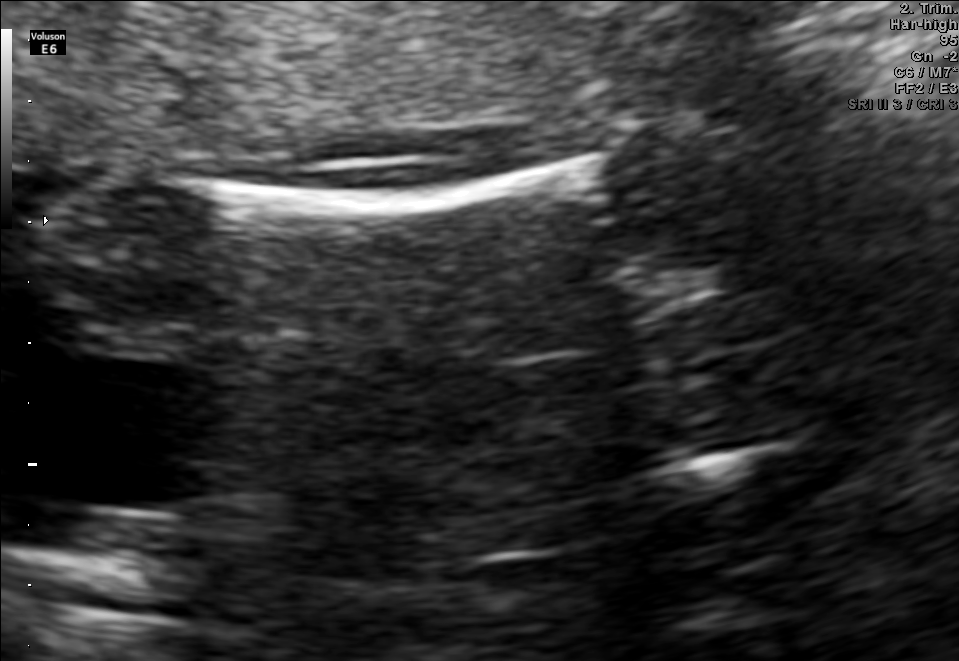
Classify this ultrasound image as one of these — fetal abdomen, fetal brain, fetal femur, fetal thorax, maternal cervix, or other. If it's fetal brain and one of the three standard brain planes (trans-thalamic, trans-cerebellum, trans-ventricular), name which.

Fetal femur